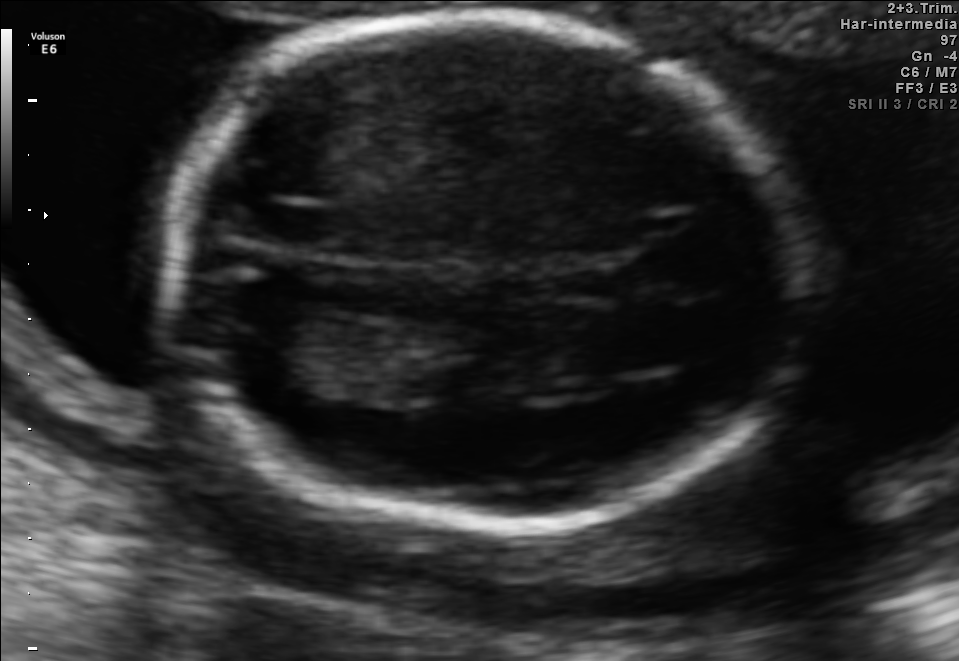
Fetal brain, trans-thalamic plane. Where is the fetal head?

Head bounding box: [169,16,808,531]